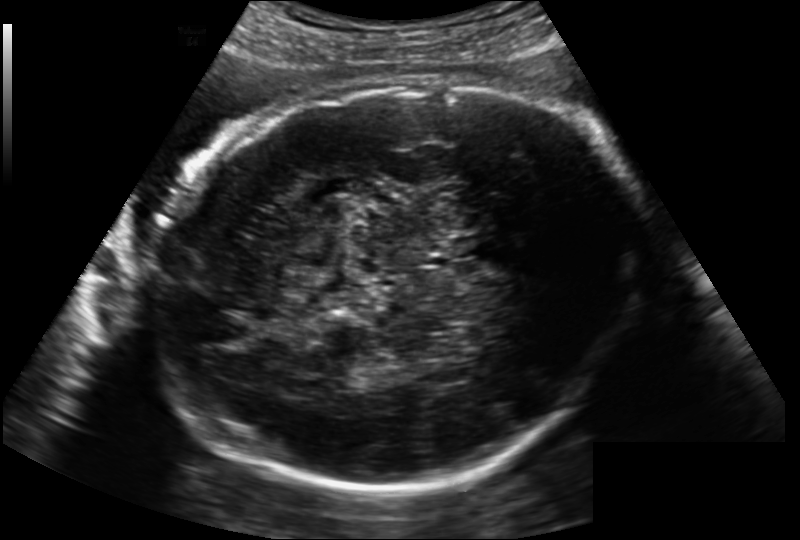
Fetal head ultrasound. Image width: 161.8 mm. Locate the fetal head and, if visible, the cavum septum pellucidum (CSP) and lateral ventricle (LV). Give bounding boxes as [x1,y1,x2,y2].

Head: [157,70,640,498]